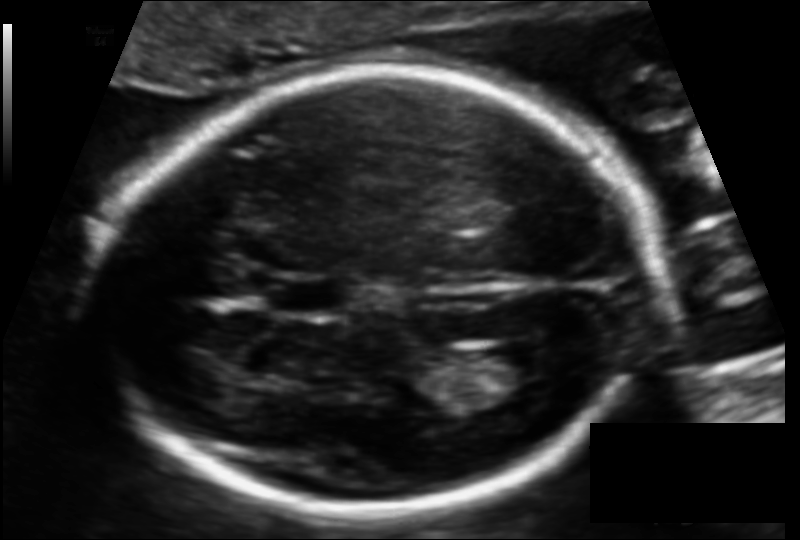
Estimate the fetal head circumference from this 2D ultrasound.

Head circumference: 186.5 mm (image width 89.8 mm).